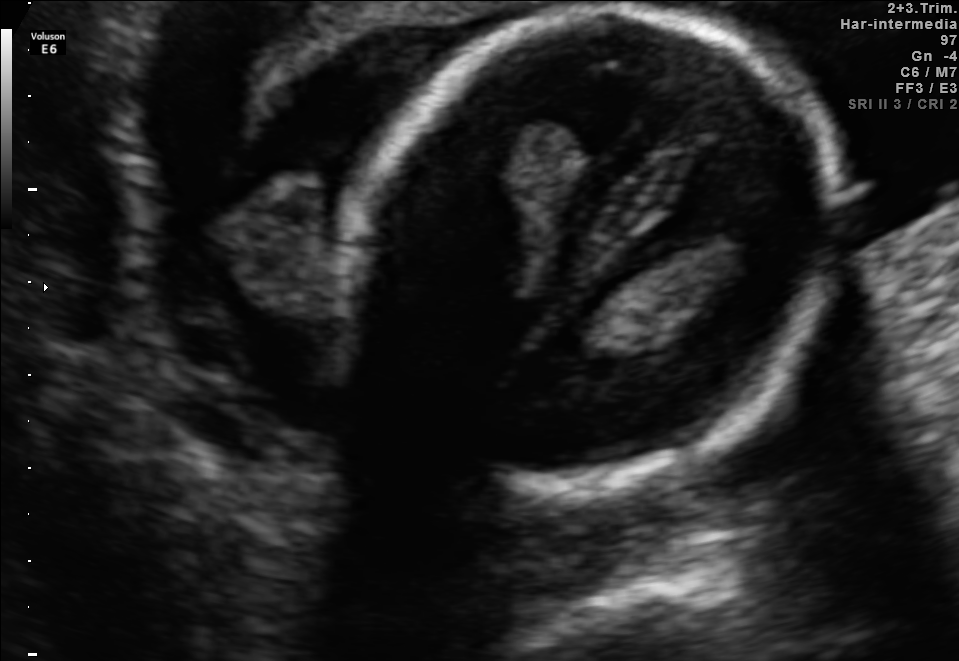
Classify this ultrasound image as one of these — fetal abdomen, fetal brain, fetal femur, fetal thorax, maternal cervix, or other. If it's fetal brain and one of the three standard brain planes (trans-thalamic, trans-cerebellum, trans-ventricular), name which.

Fetal brain